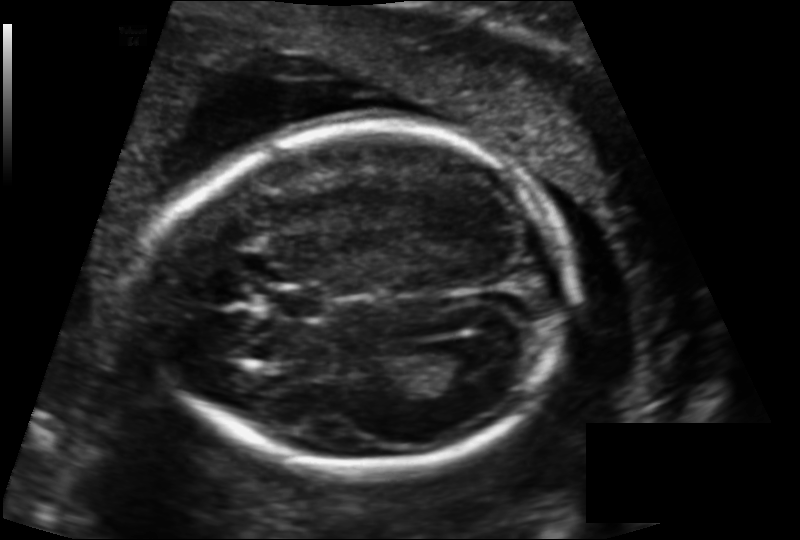
Fetal head ultrasound. Image width: 109.5 mm. Locate the fetal head and, if visible, the cavum septum pellucidum (CSP) and lateral ventricle (LV). Give bounding boxes as [x1,y1,x2,y2].

Head: [152,118,568,474]
CSP: [271,289,324,316]
Lateral ventricle: [424,336,500,396]